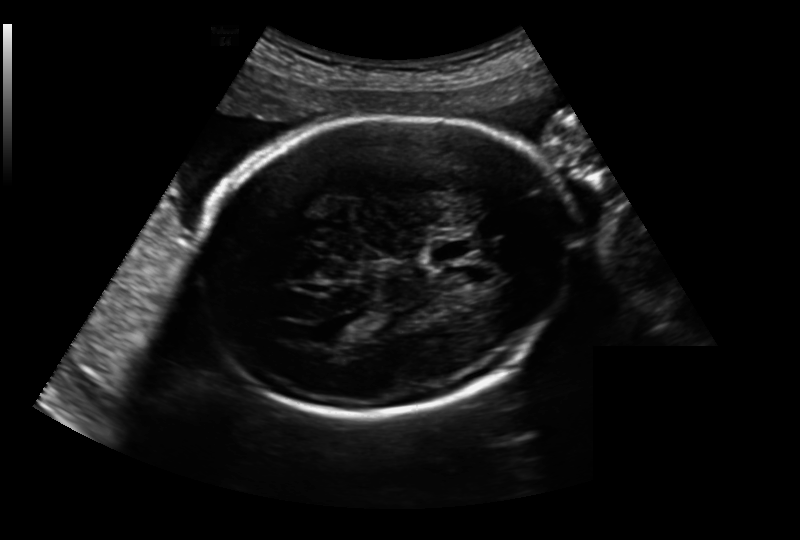
In this fetal head ultrasound, give bounding boxes for the head outline, cavum septum pellucidum (CSP), and lateral ventricle (LV), where visible. Image width: 170.6 mm.

Head: [193,117,576,413]
CSP: [425,232,479,269]
Lateral ventricle: [323,317,366,344]